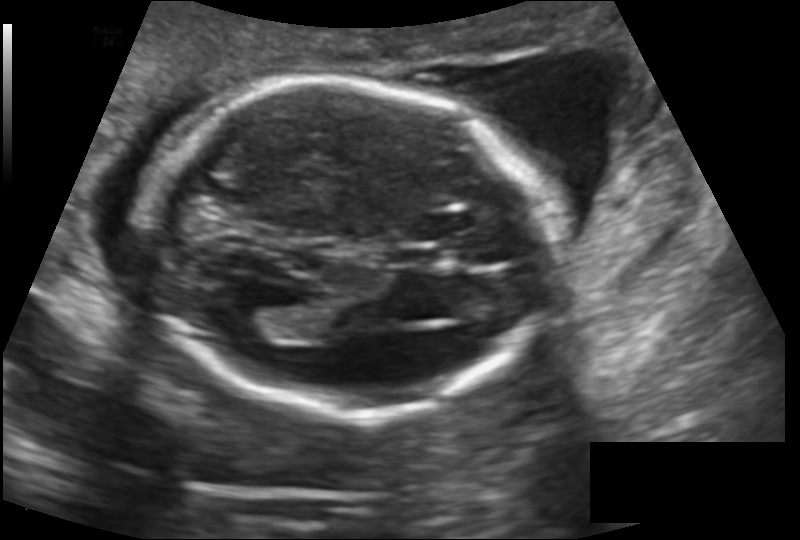
Fetal head ultrasound. Image width: 116.4 mm. Where is the fetal head?

Head bounding box: [143,80,553,417]